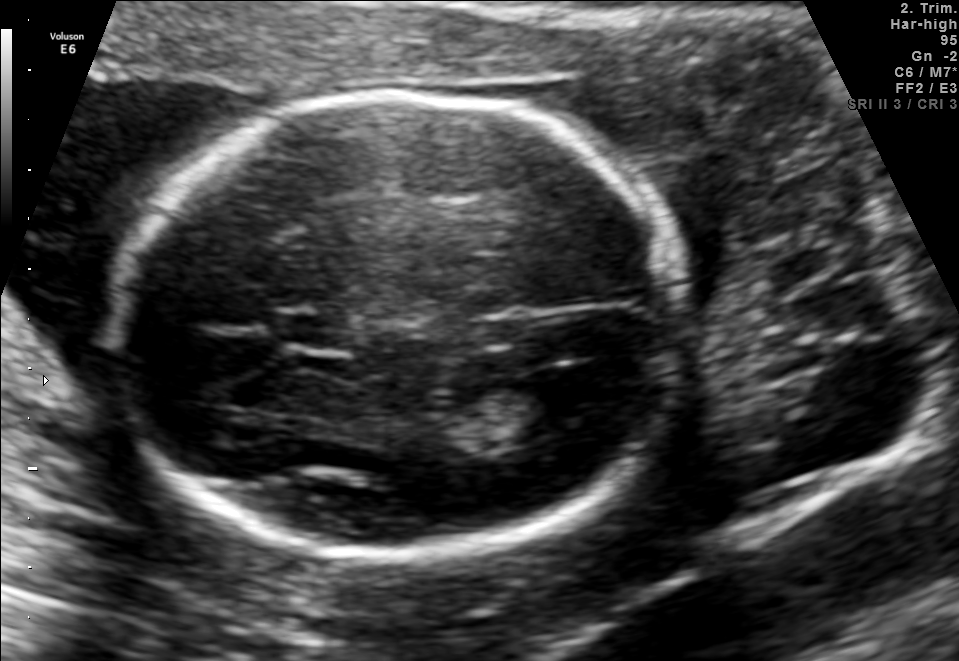
Fetal brain, trans-ventricular plane. Locate the cavum septum pellucidum.

CSP: [269,309,364,354]